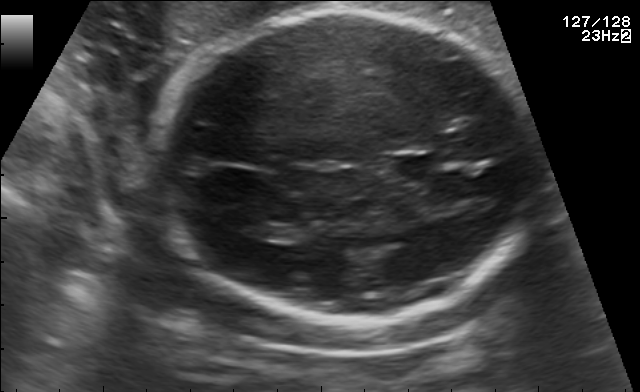
In this fetal brain, trans-thalamic plane, give the bounding box of the fetal head.

[157,12,543,325]